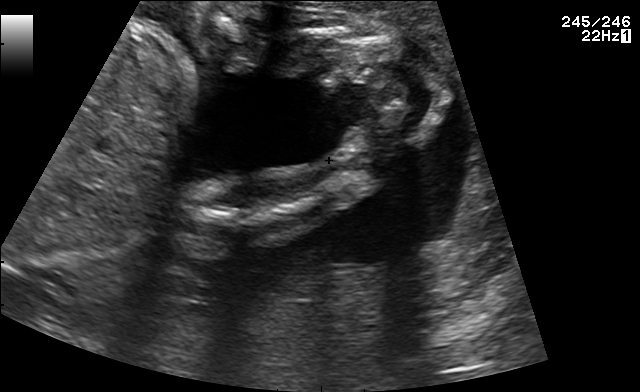
Identify the standard plane in this ultrasound image: fetal abdomen, fetal brain, fetal femur, fetal thorax, maternal cervix, or other. If it's fetal brain and one of the three standard brain planes (trans-thalamic, trans-cerebellum, trans-ventricular), name which.

Other